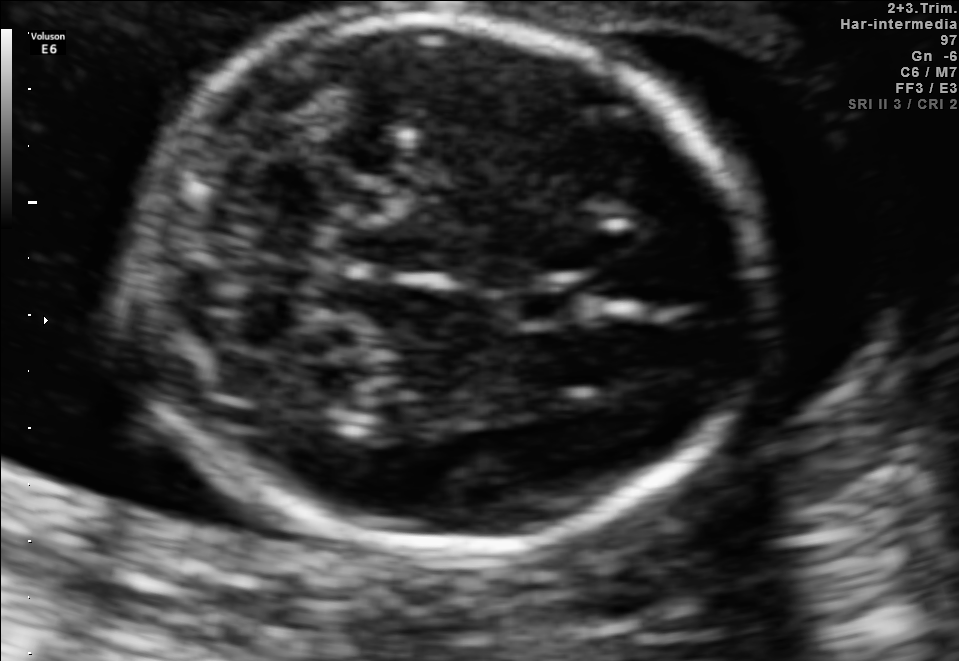
Fetal brain, trans-cerebellum plane. Where is the cavum septum pellucidum?

CSP bounding box: [506,278,581,329]